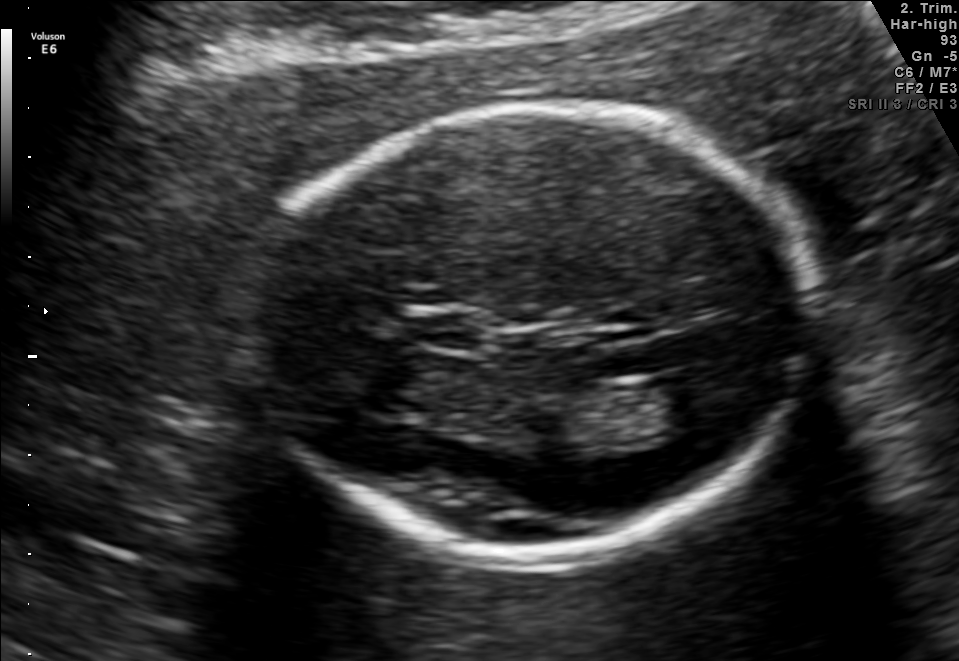
Classify this ultrasound image as one of these — fetal abdomen, fetal brain, fetal femur, fetal thorax, maternal cervix, or other. If it's fetal brain and one of the three standard brain planes (trans-thalamic, trans-cerebellum, trans-ventricular), name which.

Fetal brain (trans-thalamic plane)